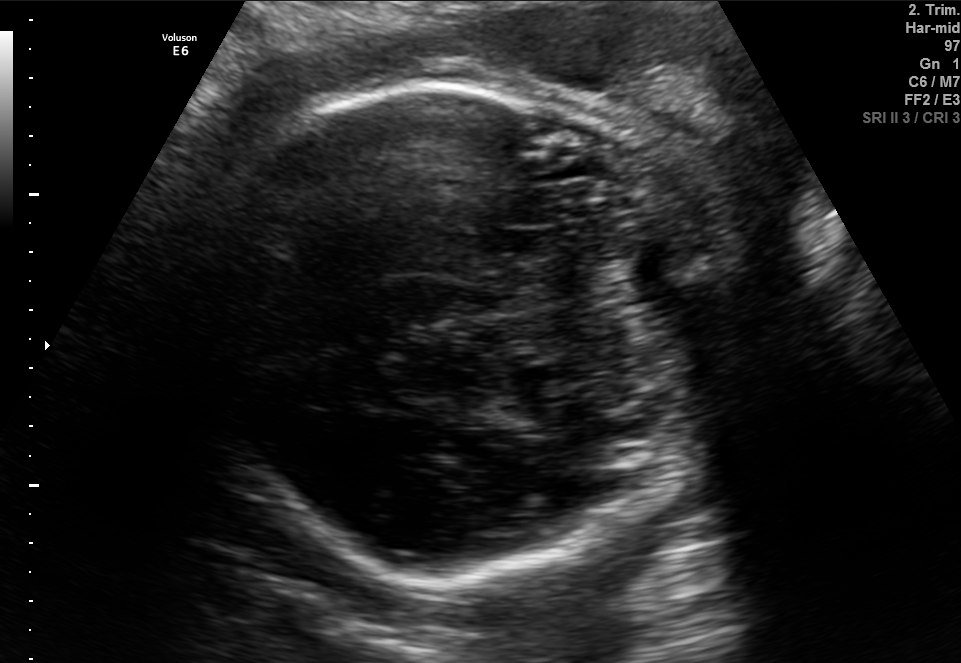
Fetal brain, trans-cerebellum plane. Locate the fetal head.

Head: [204,80,710,581]